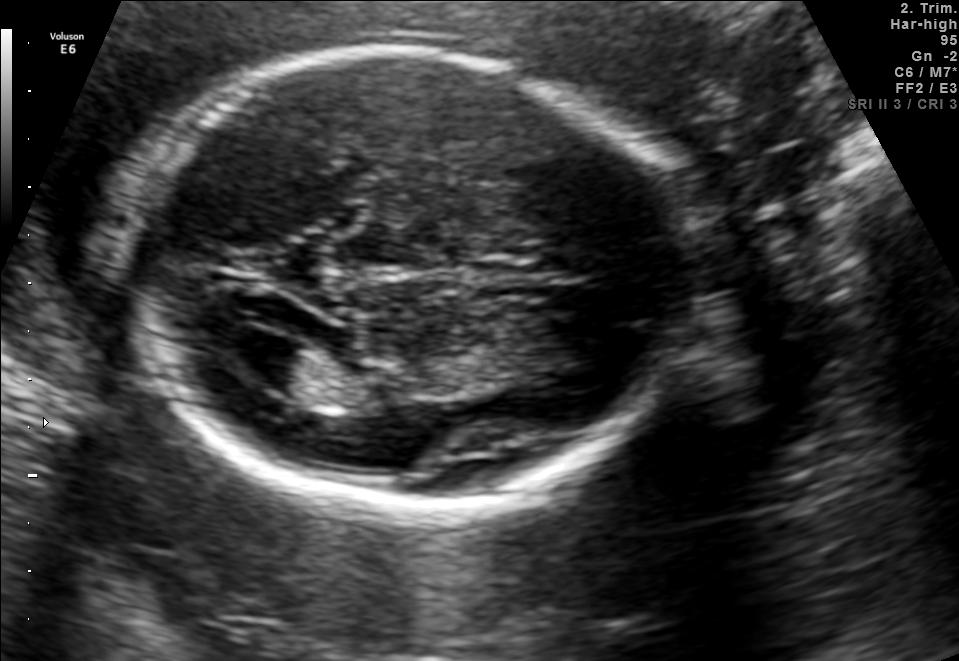
Fetal brain, trans-ventricular plane. Where is the lateral ventricle?

Lateral ventricle bounding box: [210,311,309,395]